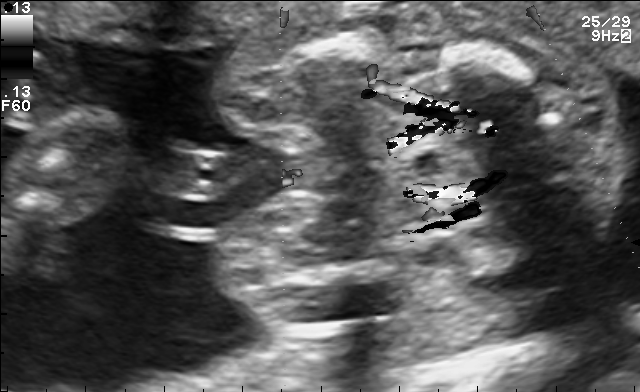
This is a 2D ultrasound frame. Does it show fetal abdomen, fetal brain, fetal femur, fetal thorax, maternal cervix, or other? If it's fetal brain and one of the three standard brain planes (trans-thalamic, trans-cerebellum, trans-ventricular), name which.

Other